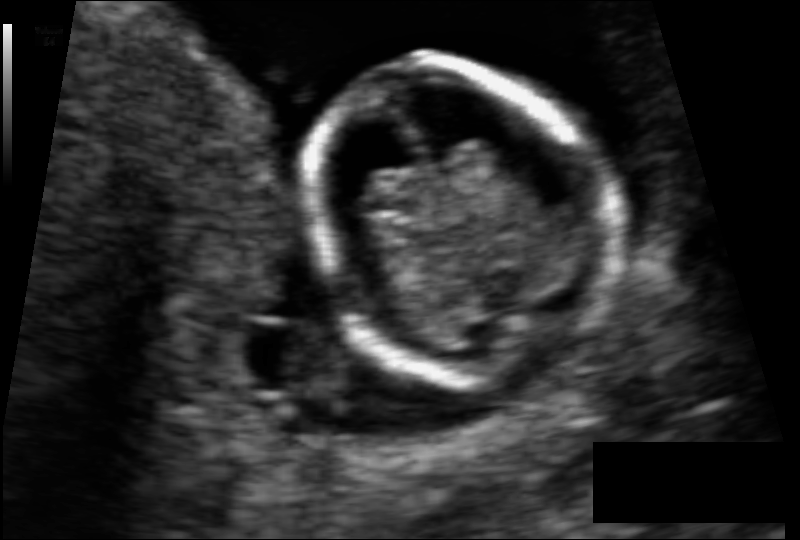
Measure the fetal head circumference shown in this ultrasound image. Image width: 58.7 mm.

Head circumference: 76.6 mm.